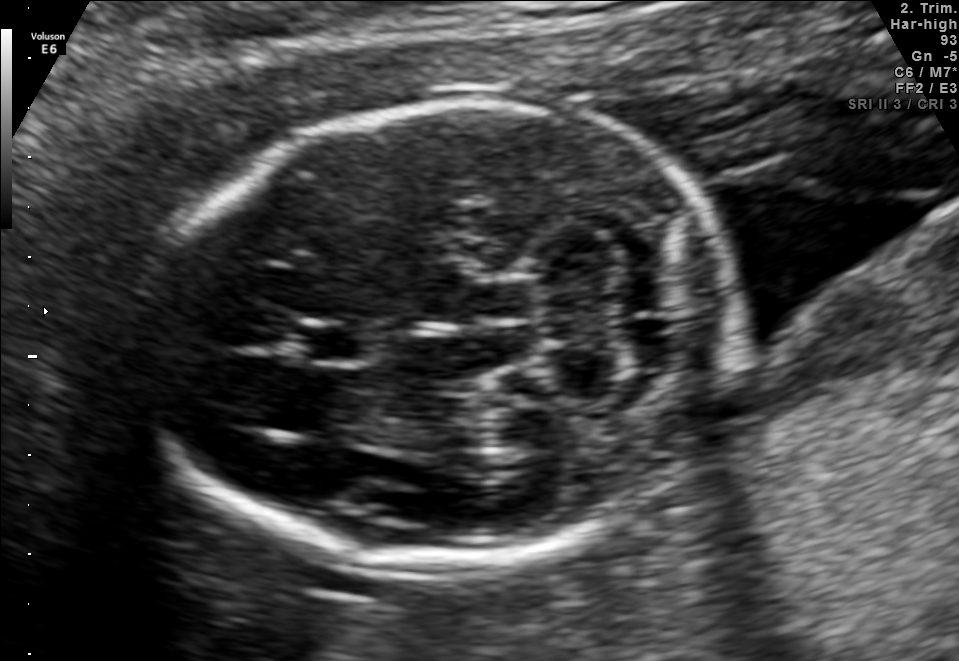
Fetal brain, trans-cerebellum plane. Locate the cavum septum pellucidum.

CSP: [299,319,376,364]